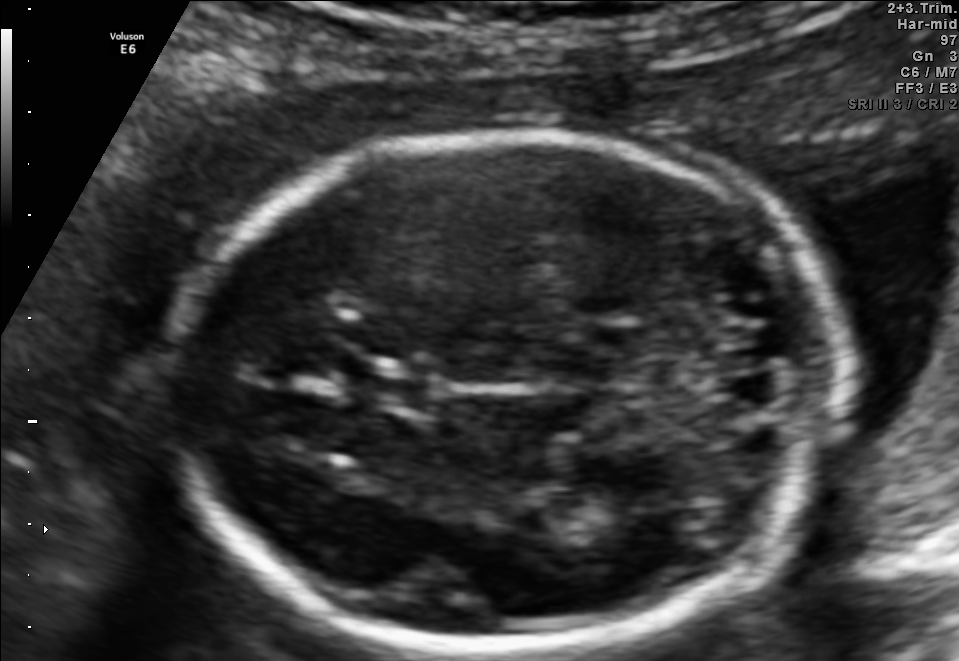
This is a 2D ultrasound frame. Does it show fetal abdomen, fetal brain, fetal femur, fetal thorax, maternal cervix, or other? If it's fetal brain and one of the three standard brain planes (trans-thalamic, trans-cerebellum, trans-ventricular), name which.

Fetal brain (trans-thalamic plane)